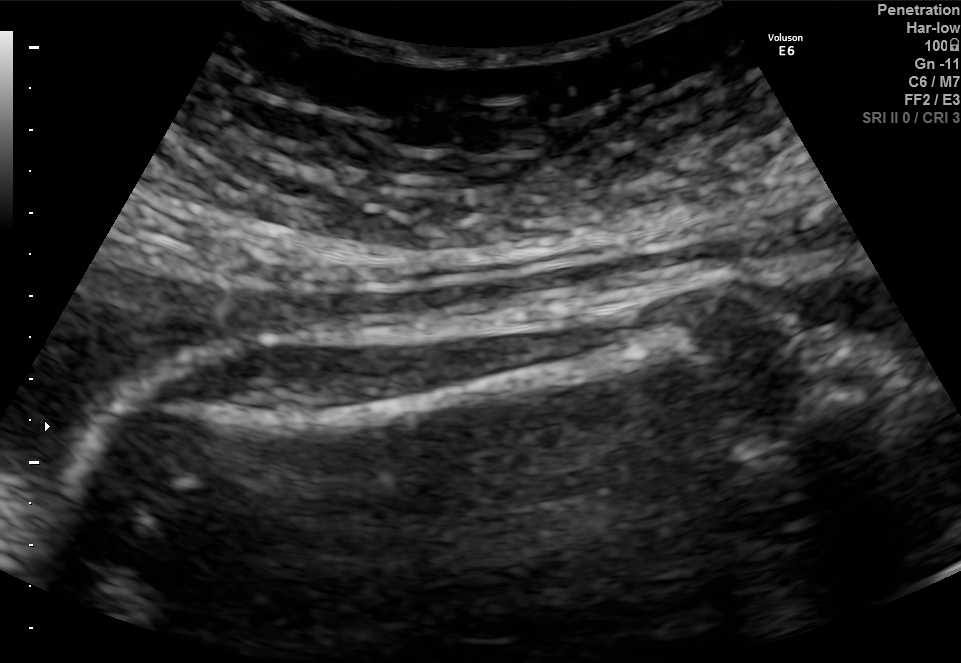
Identify the standard plane in this ultrasound image: fetal abdomen, fetal brain, fetal femur, fetal thorax, maternal cervix, or other. If it's fetal brain and one of the three standard brain planes (trans-thalamic, trans-cerebellum, trans-ventricular), name which.

Fetal femur